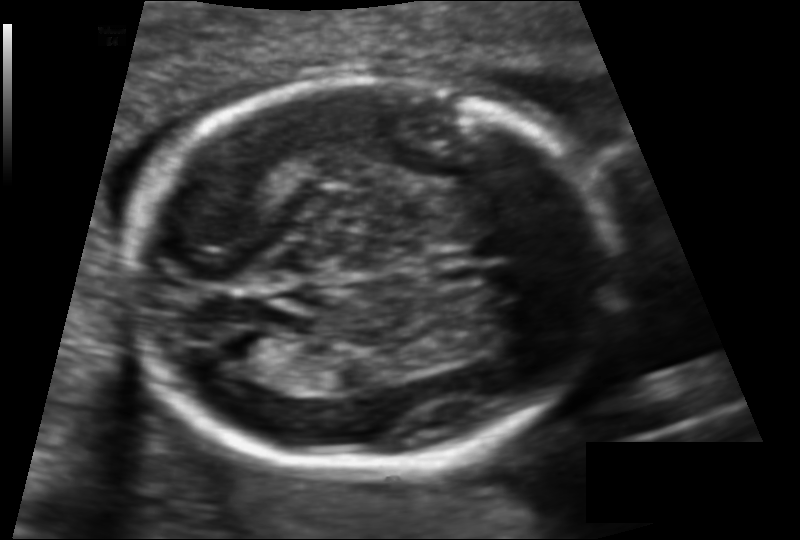
Estimate the fetal head circumference from this 2D ultrasound. Image width: 94.9 mm.

Head circumference: 170.4 mm.